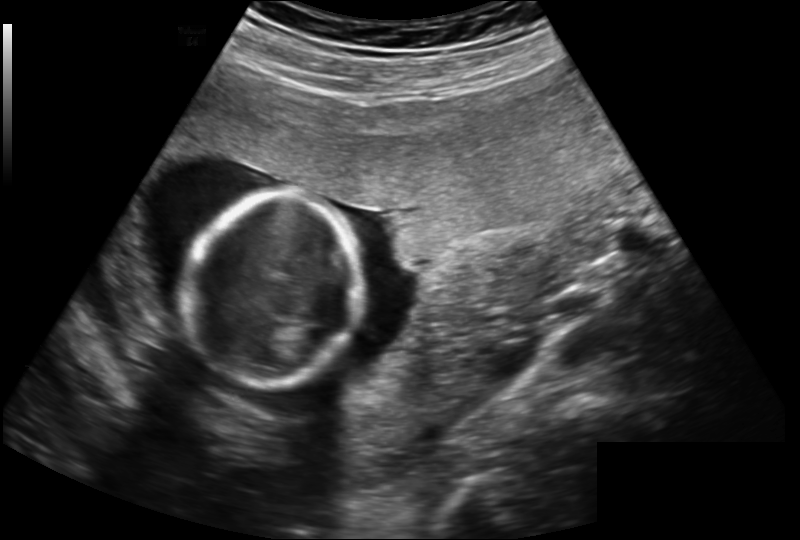
In this fetal head ultrasound, give the bounding box of the fetal head. Image width: 161.5 mm.

[188,193,364,388]